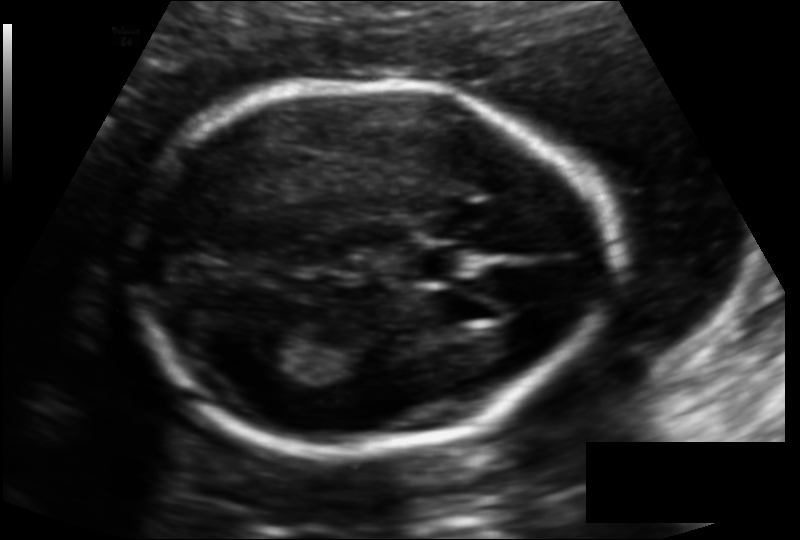
In this fetal head ultrasound, give bounding boxes for the head outline, cavum septum pellucidum (CSP), and lateral ventricle (LV), where visible. Image width: 96.8 mm.

Head: [127,84,605,451]
CSP: [406,242,468,282]
Lateral ventricle: [248,326,307,367]